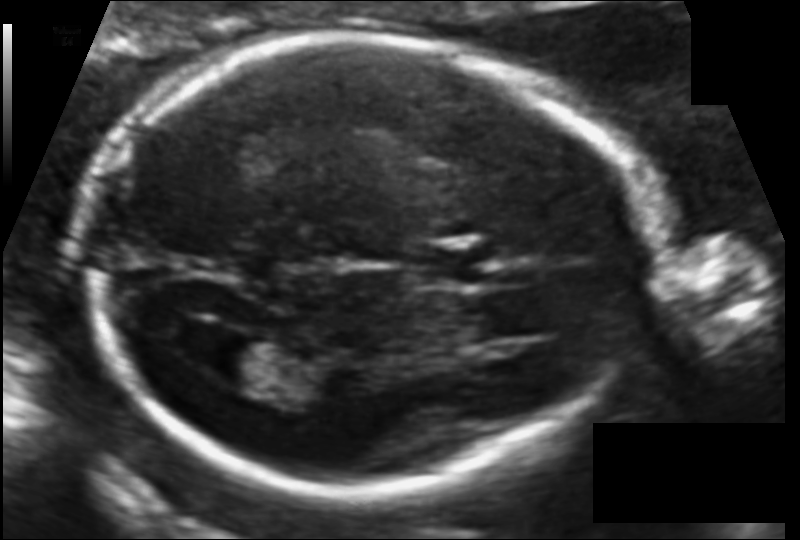
In this fetal head ultrasound, give the bounding box of the cavum septum pellucidum. Image width: 87.0 mm.

[413,245,477,285]